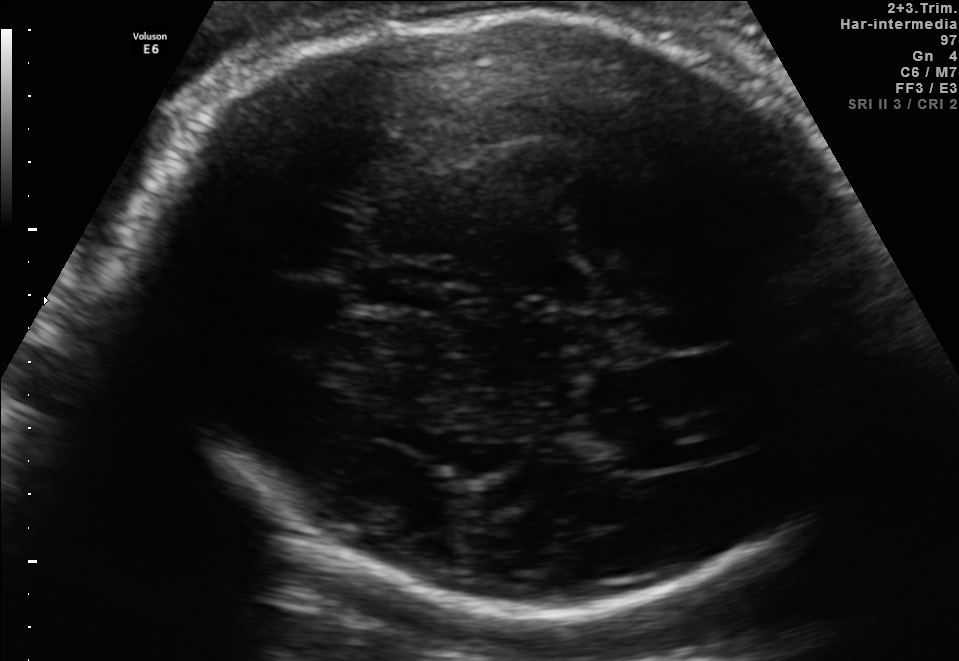
Fetal brain, trans-thalamic plane. Locate the fetal head.

Head: [137,10,862,615]